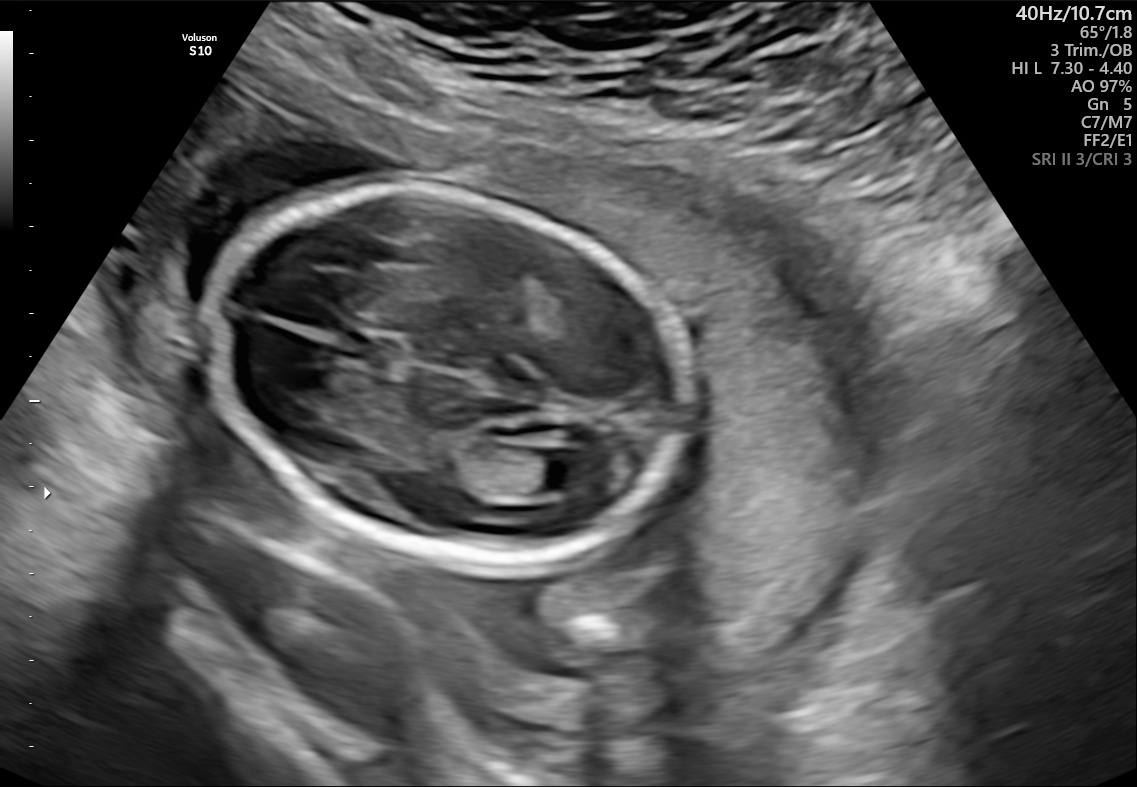
Fetal brain, trans-ventricular plane. Where is the lateral ventricle?

Lateral ventricle bounding box: [519,448,592,492]